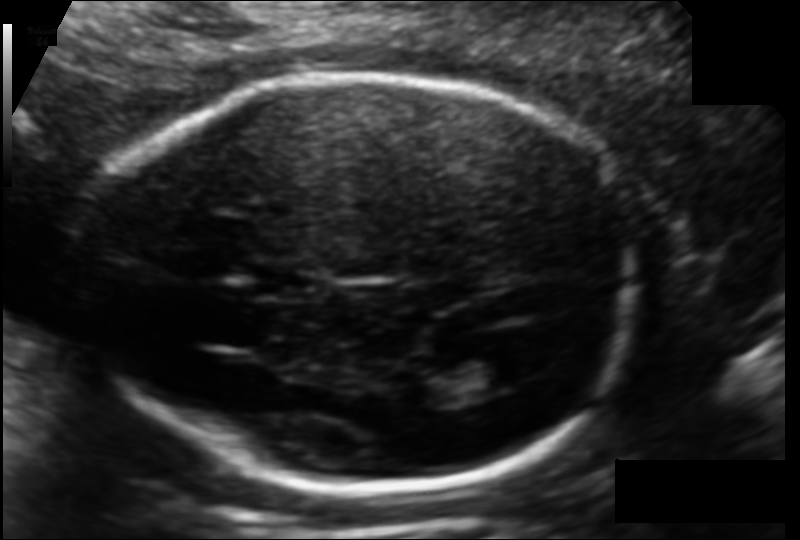
In this fetal head ultrasound, give the bounding box of the cavum septum pellucidum. Image width: 90.5 mm.

[251,265,317,298]